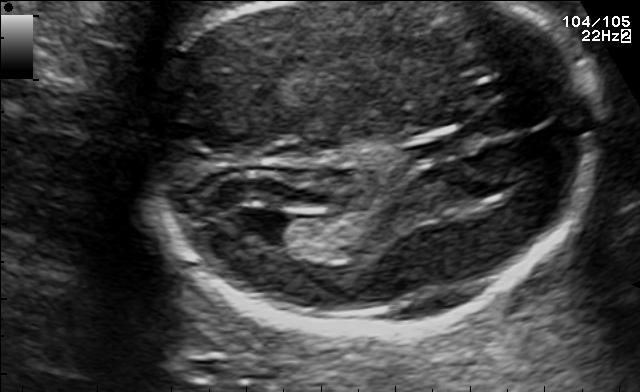
Fetal brain, trans-ventricular plane. Where is the lateral ventricle?

Lateral ventricle bounding box: [227,197,305,249]